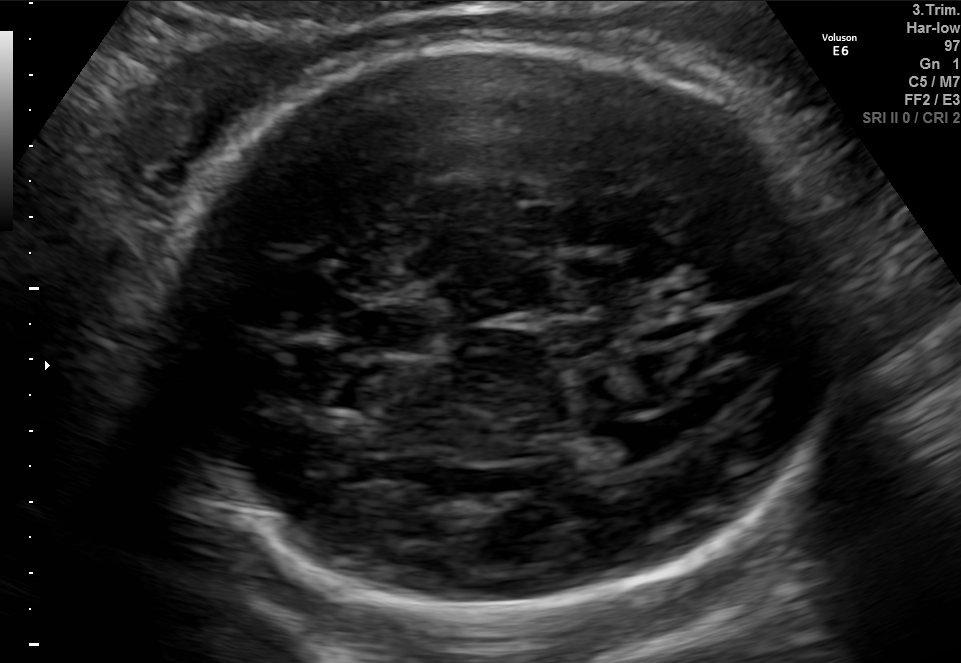
Fetal brain, trans-ventricular plane. Locate the fetal head.

Head: [144,38,867,617]